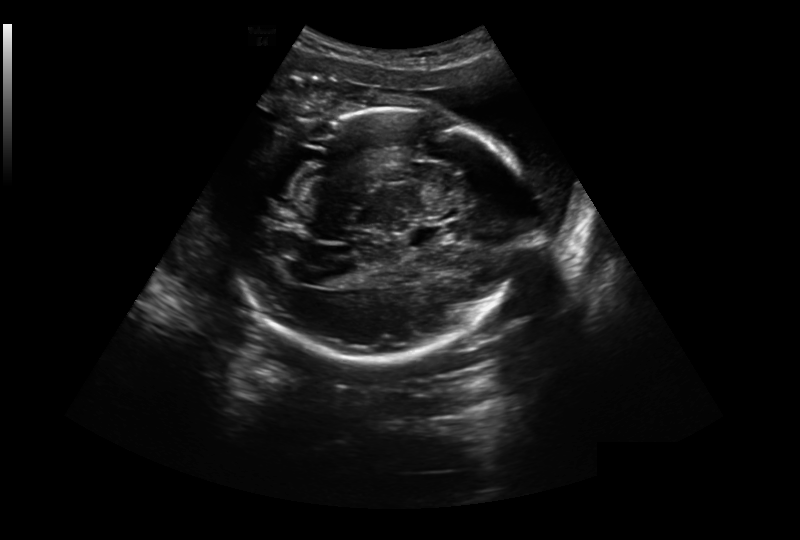
Measure the fetal head circumference shown in this ultrasound image. Image width: 243.0 mm.

Head circumference: 270.5 mm.